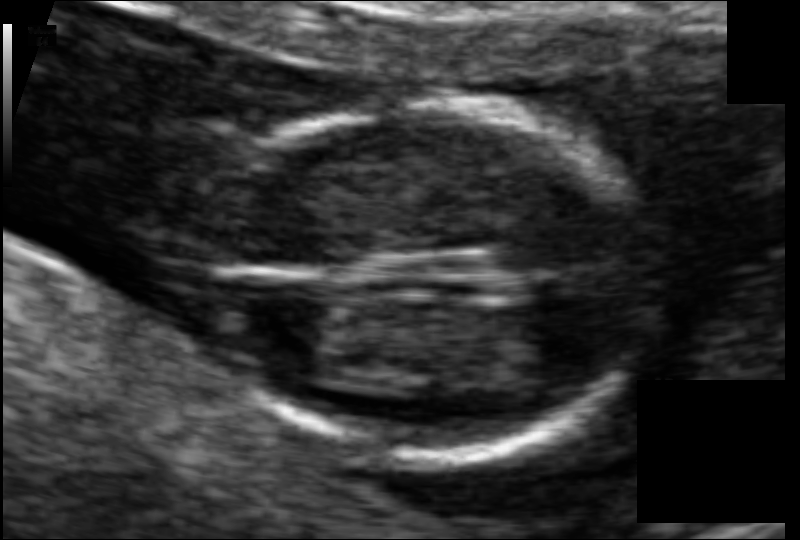
Estimate the fetal head circumference from this 2D ultrasound.

Head circumference: 84.0 mm (image width 51.8 mm).